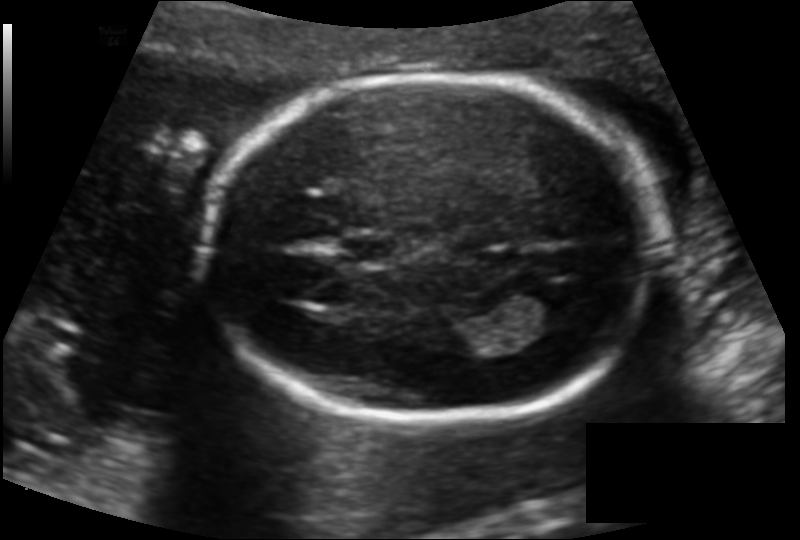
Fetal head ultrasound. Image width: 104.1 mm. Where is the lateral ventricle?

Lateral ventricle bounding box: [517,270,595,336]